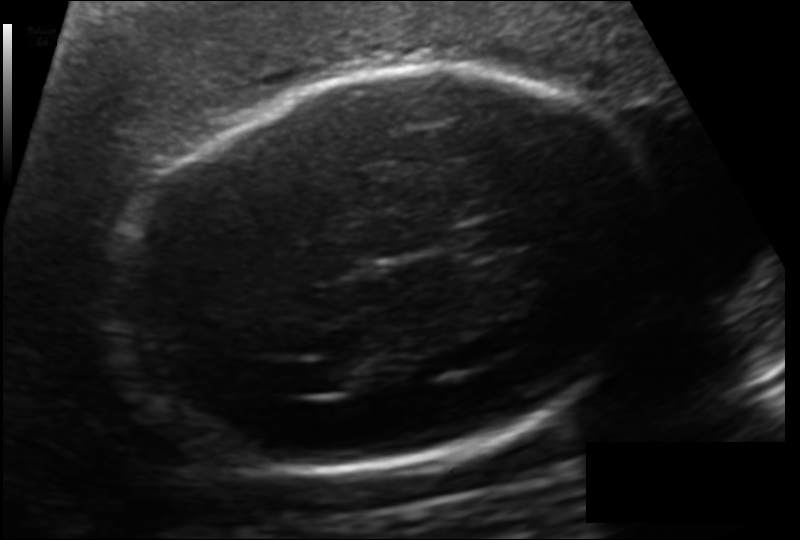
Fetal head ultrasound. Image width: 120.9 mm. Where is the cavum septum pellucidum?

CSP bounding box: [450,209,527,264]